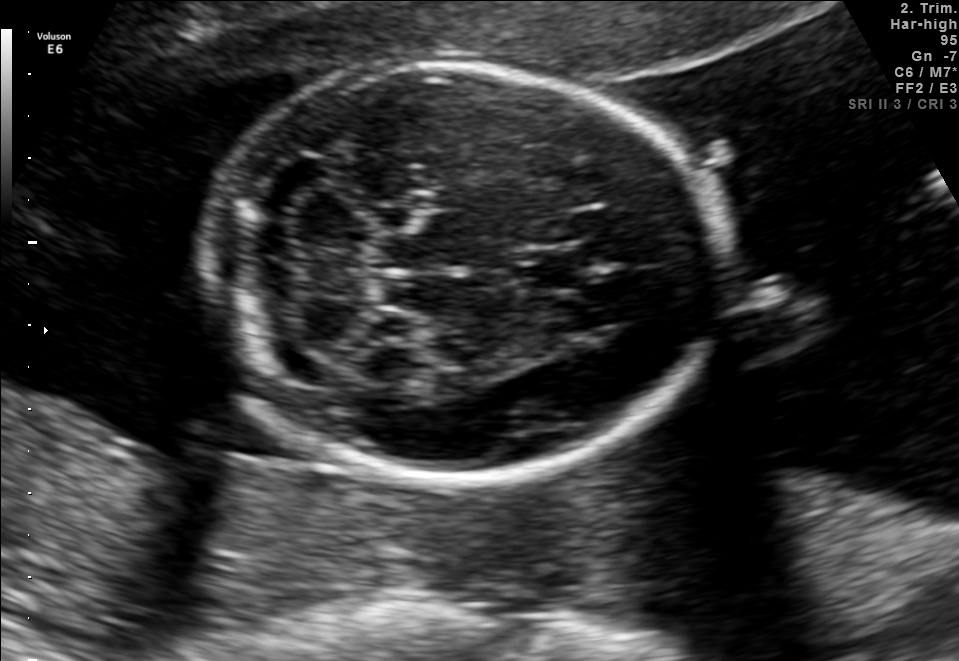
Fetal brain, trans-cerebellum plane. Locate the cavum septum pellucidum.

CSP: [519,245,586,294]